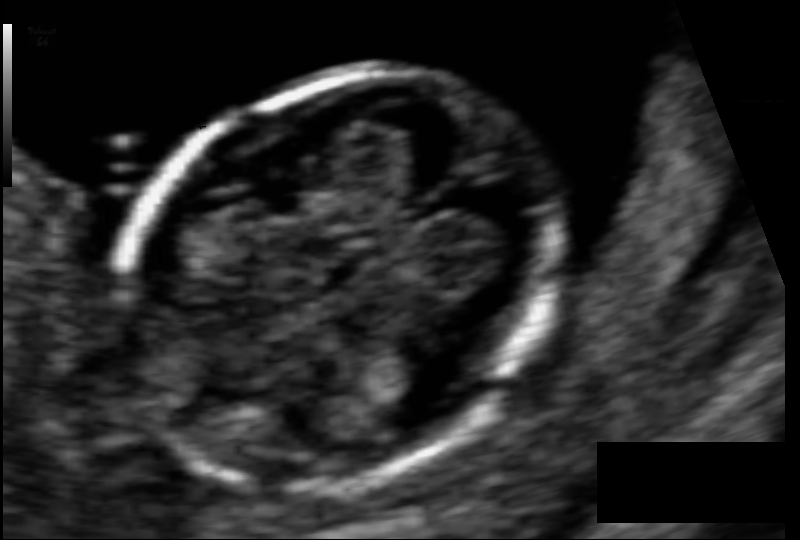
Fetal head ultrasound. Image width: 48.5 mm. Give [x1,y1,x2,y2] bounding boxes for each visible structure among: fetal head, CSP, LV.

Head: [114,74,564,481]